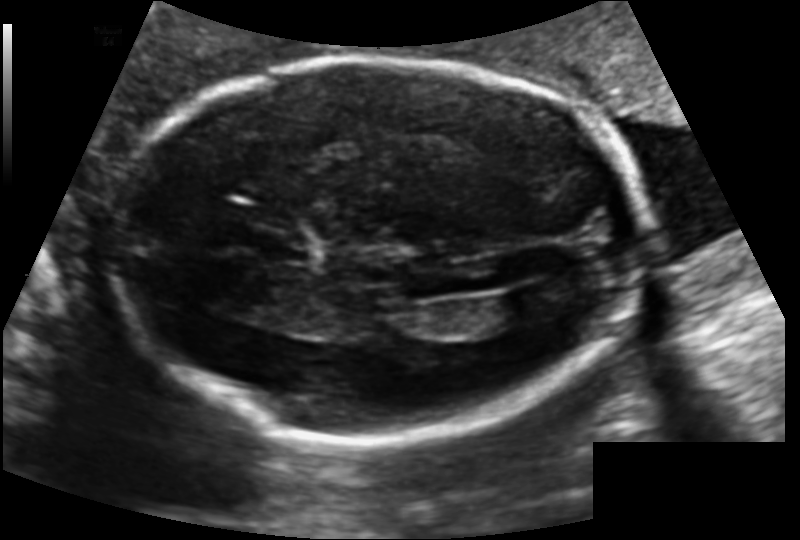
Fetal head ultrasound. Image width: 105.0 mm. Locate the fetal head and, if visible, the cavum septum pellucidum (CSP) and lateral ventricle (LV). Give bounding boxes as [x1,y1,x2,y2].

Head: [112,56,650,440]
CSP: [248,226,311,266]
Lateral ventricle: [494,279,565,328]